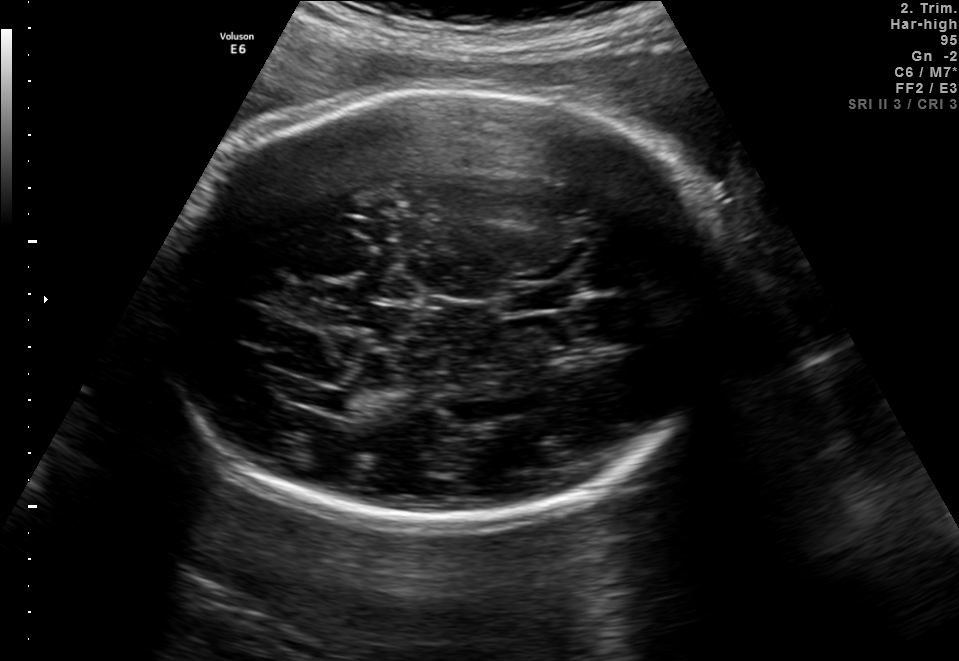
Fetal brain, trans-thalamic plane. Where is the fetal head?

Head bounding box: [160,89,731,524]